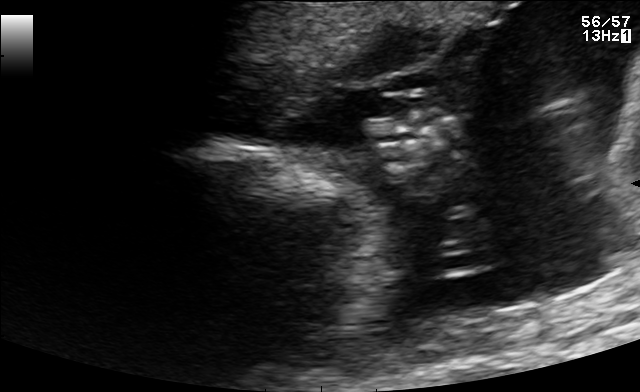
Identify the standard plane in this ultrasound image: fetal abdomen, fetal brain, fetal femur, fetal thorax, maternal cervix, or other. If it's fetal brain and one of the three standard brain planes (trans-thalamic, trans-cerebellum, trans-ventricular), name which.

Other